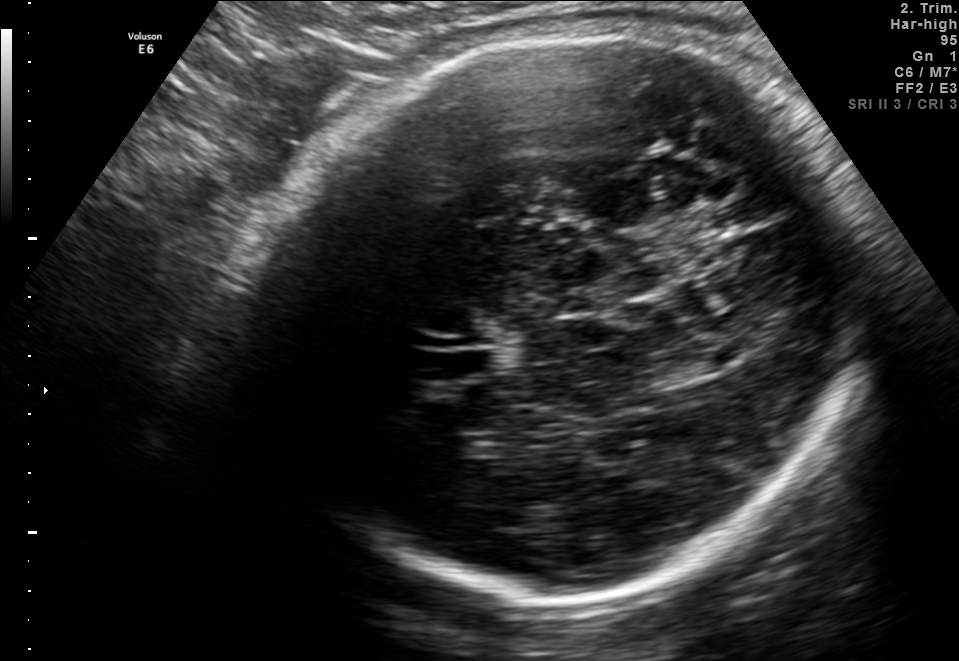
Fetal brain, trans-thalamic plane. Give [x1,y1,x2,y2] bounding boxes for each visible structure among: fetal head, CSP, LV.

Head: [232,32,867,597]
Lateral ventricle: [670,348,723,383]